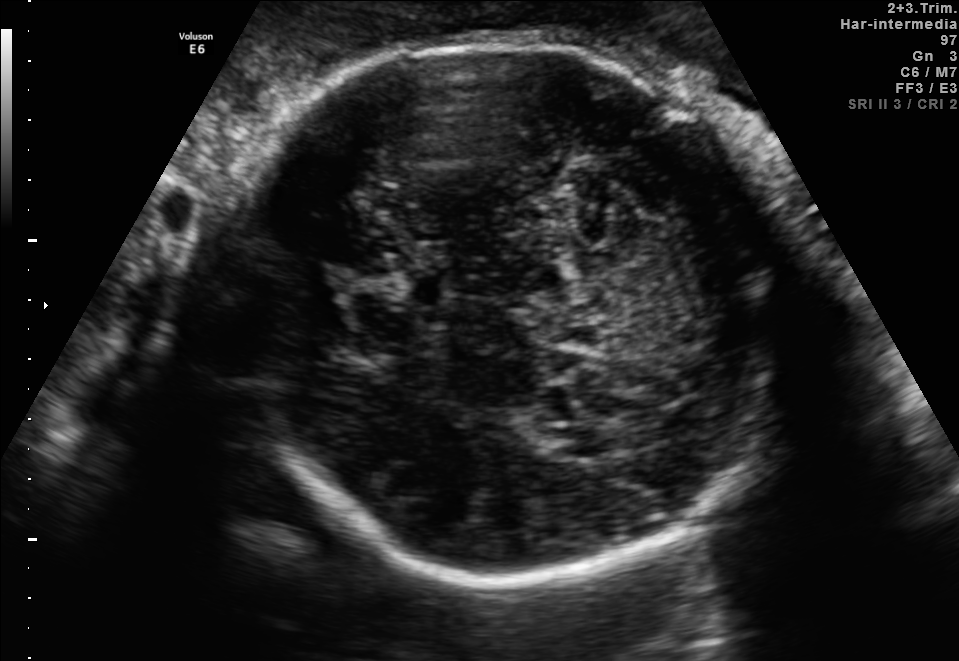
Identify the standard plane in this ultrasound image: fetal abdomen, fetal brain, fetal femur, fetal thorax, maternal cervix, or other. If it's fetal brain and one of the three standard brain planes (trans-thalamic, trans-cerebellum, trans-ventricular), name which.

Fetal brain (trans-thalamic plane)